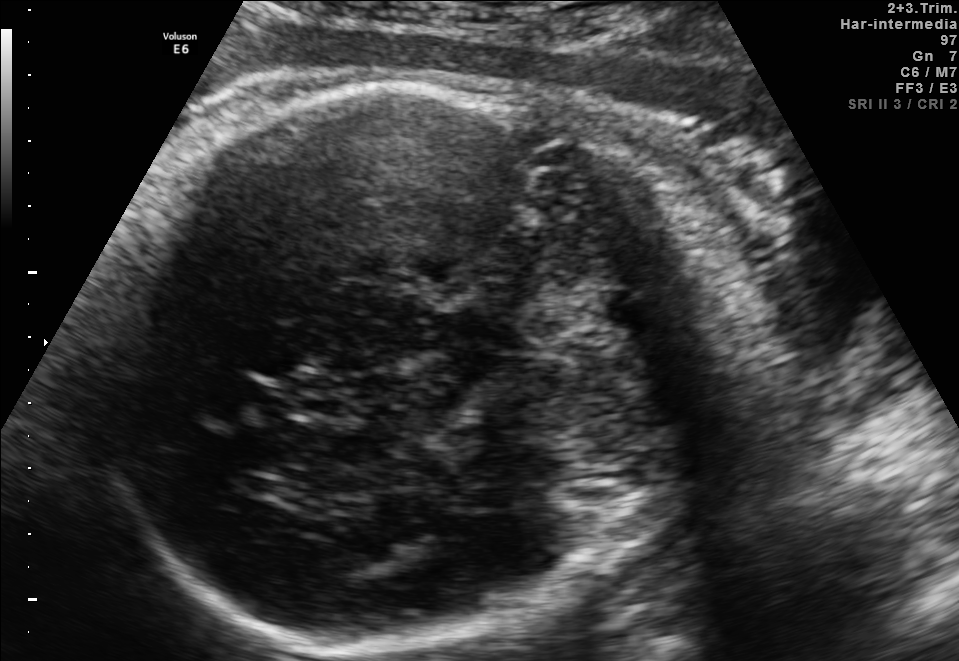
In this fetal brain, trans-thalamic plane, give the bounding box of the fetal head.

[86,75,759,636]